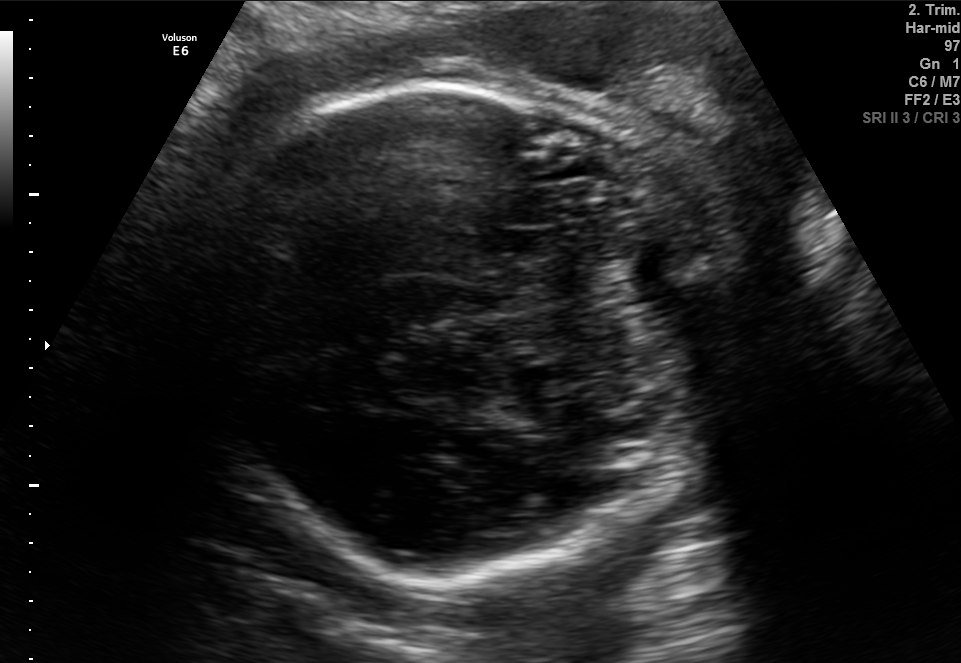
Fetal brain, trans-cerebellum plane. Where is the fetal head?

Head bounding box: [204,80,710,581]